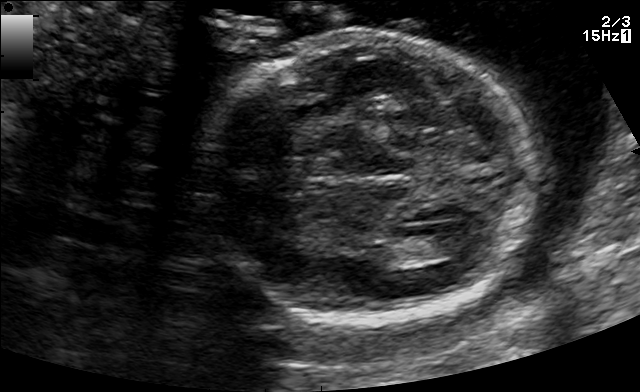
In this fetal brain, trans-ventricular plane, give the bounding box of the cavum septum pellucidum.

[302,171,341,191]